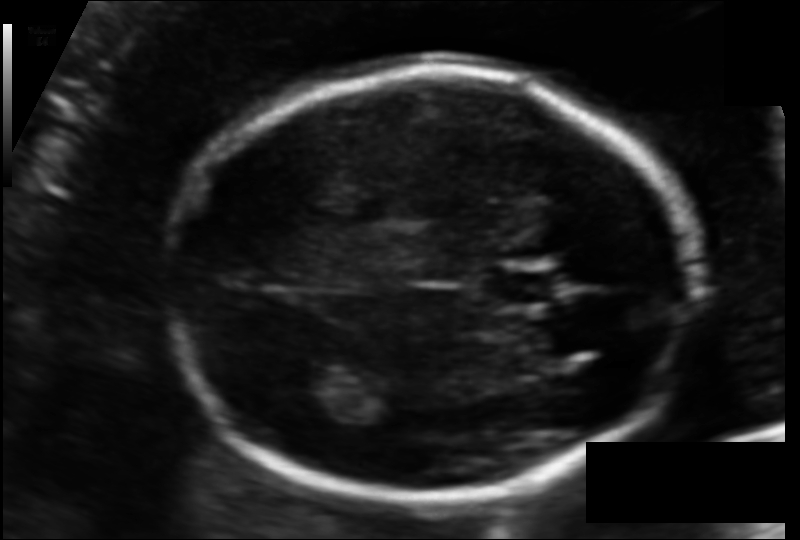
In this fetal head ultrasound, give the bounding box of the fetal head. Image width: 86.2 mm.

[161,74,692,496]